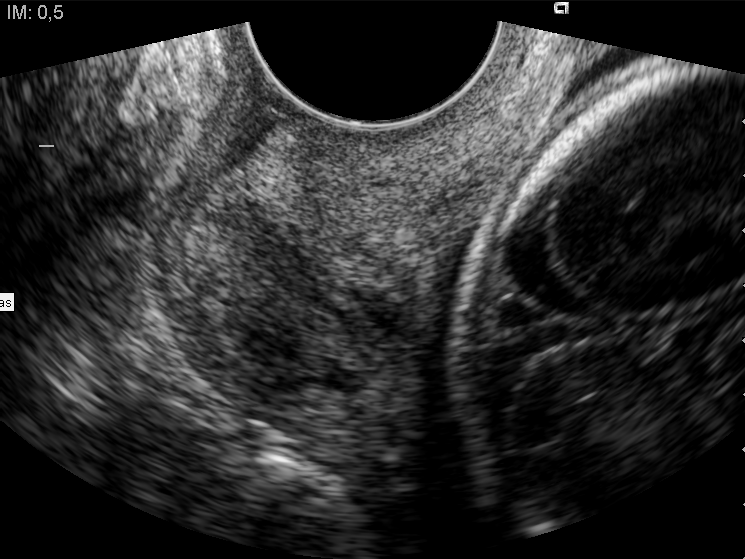
Identify the standard plane in this ultrasound image: fetal abdomen, fetal brain, fetal femur, fetal thorax, maternal cervix, or other. If it's fetal brain and one of the three standard brain planes (trans-thalamic, trans-cerebellum, trans-ventricular), name which.

Maternal cervix